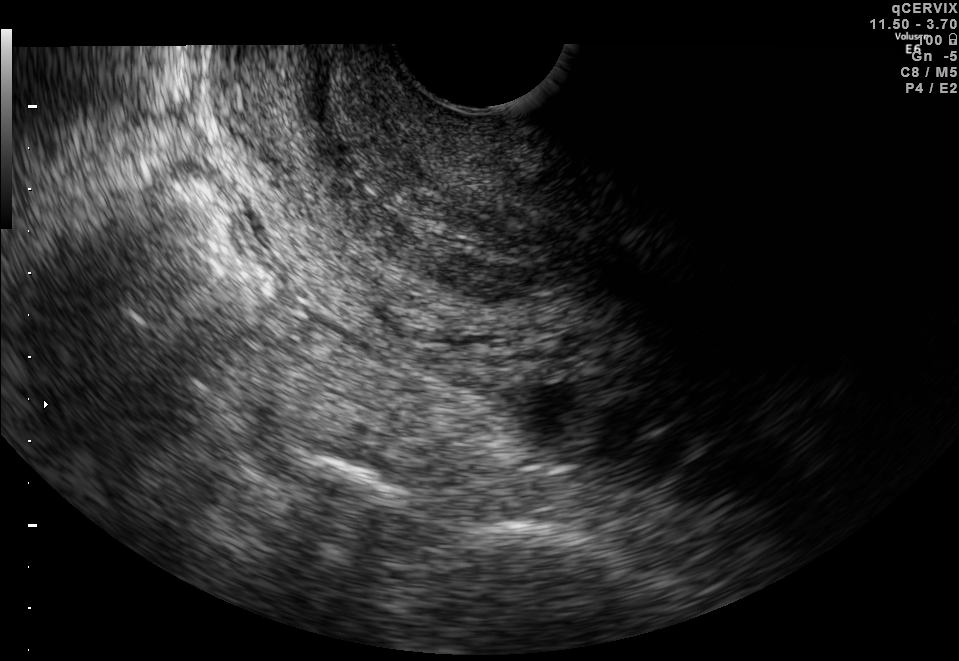
Classify this ultrasound image as one of these — fetal abdomen, fetal brain, fetal femur, fetal thorax, maternal cervix, or other. If it's fetal brain and one of the three standard brain planes (trans-thalamic, trans-cerebellum, trans-ventricular), name which.

Maternal cervix